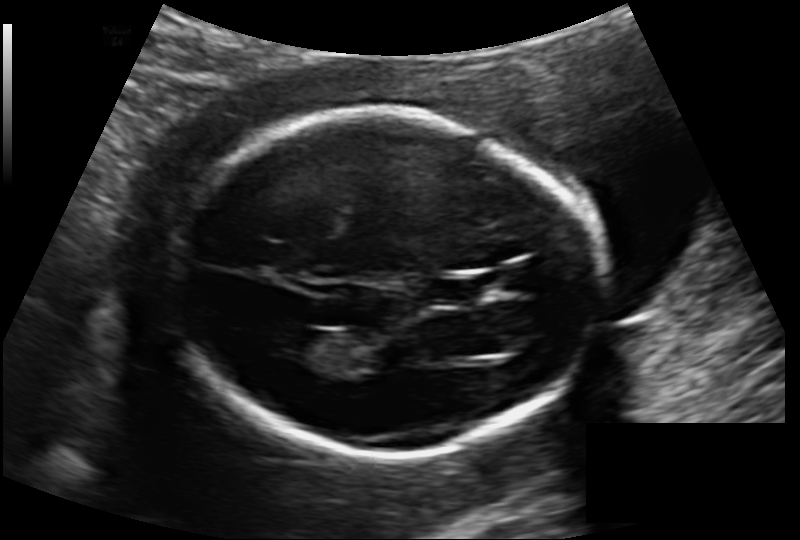
In this fetal head ultrasound, give the bounding box of the cavum septum pellucidum. Image width: 106.3 mm.

[433,276,480,305]